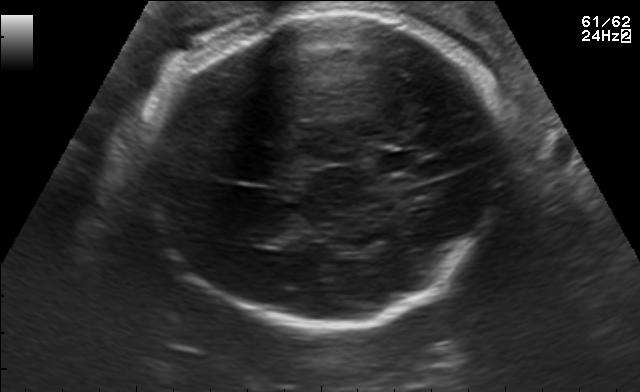
Fetal brain, trans-thalamic plane. Locate the fetal head and, if visible, the cavum septum pellucidum (CSP) and lateral ventricle (LV). Give bounding boxes as [x1,y1,x2,y2].

Head: [131,11,506,326]
CSP: [375,148,421,174]